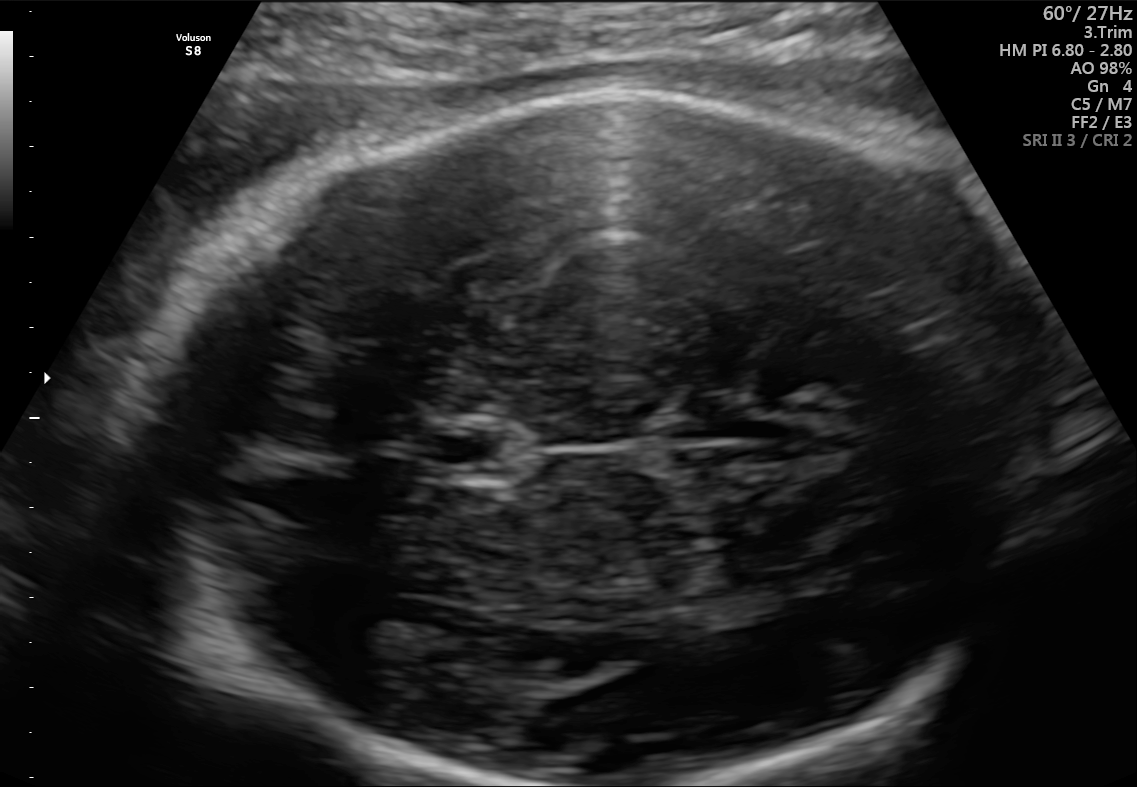
Fetal brain, trans-thalamic plane. Locate the cavum septum pellucidum.

CSP: [421,422,517,479]